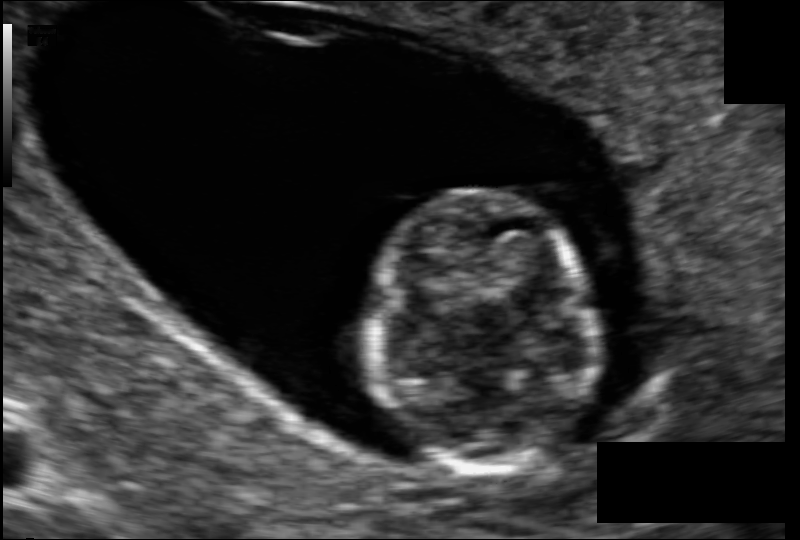
In this fetal head ultrasound, give the bounding box of the fetal head. Image width: 73.7 mm.

[370,192,591,469]